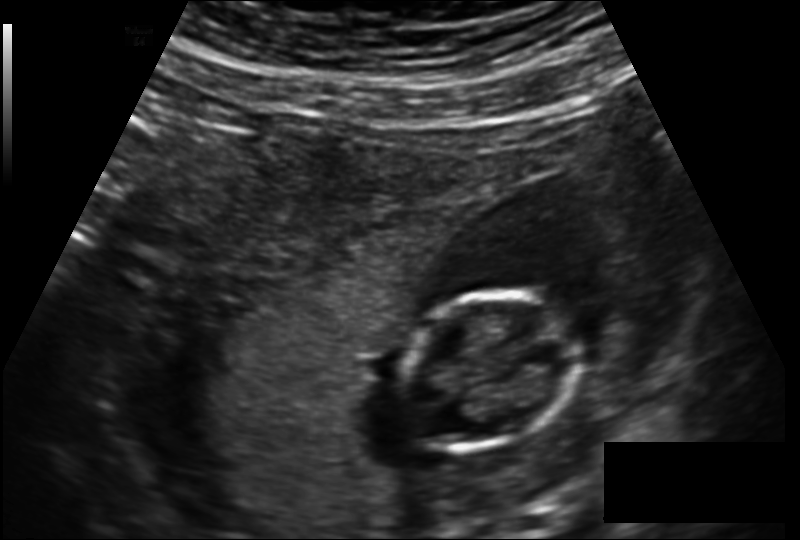
Fetal head ultrasound. Image width: 128.2 mm. Give [x1,y1,x2,y2] bounding boxes for each visible structure among: fetal head, CSP, LV.

Head: [395,291,578,452]